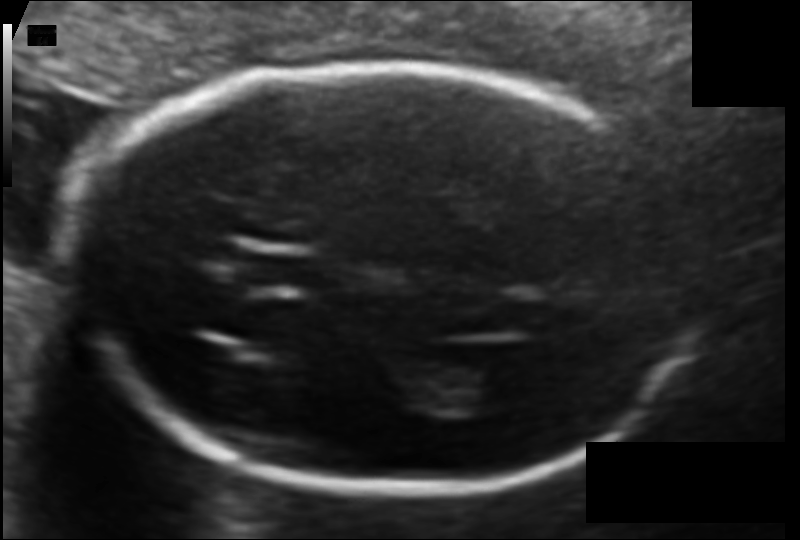
In this fetal head ultrasound, give the bounding box of the cavum septum pellucidum. Image width: 82.7 mm.

[238,247,317,294]